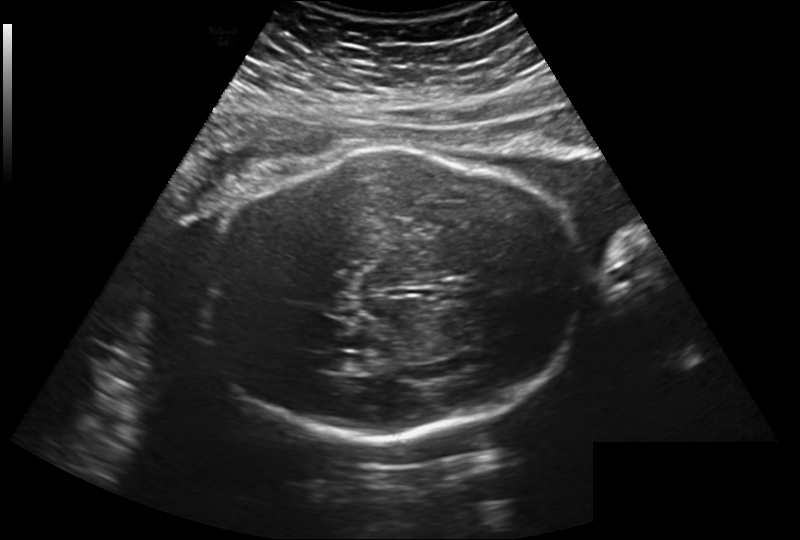
Fetal head ultrasound. Image width: 208.3 mm. Where is the fetal head?

Head bounding box: [204,145,583,439]